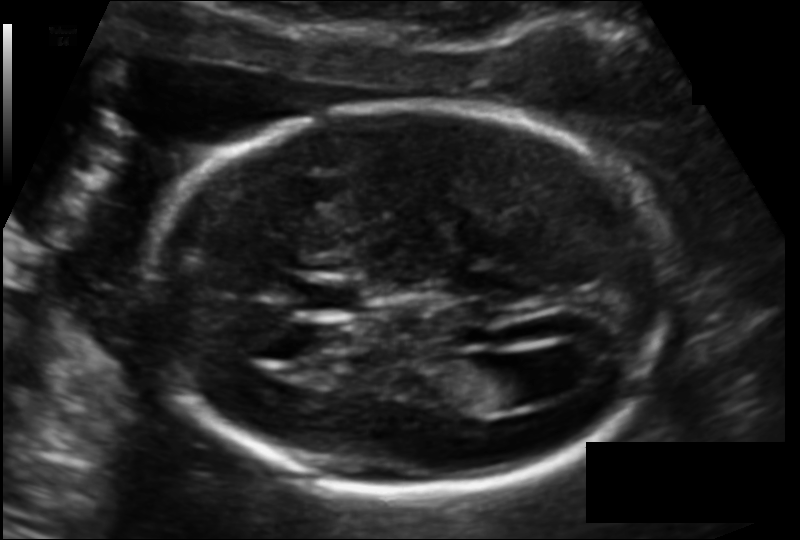
Fetal head ultrasound. Image width: 94.5 mm. Where is the lateral ventricle?

Lateral ventricle bounding box: [461,354,542,413]